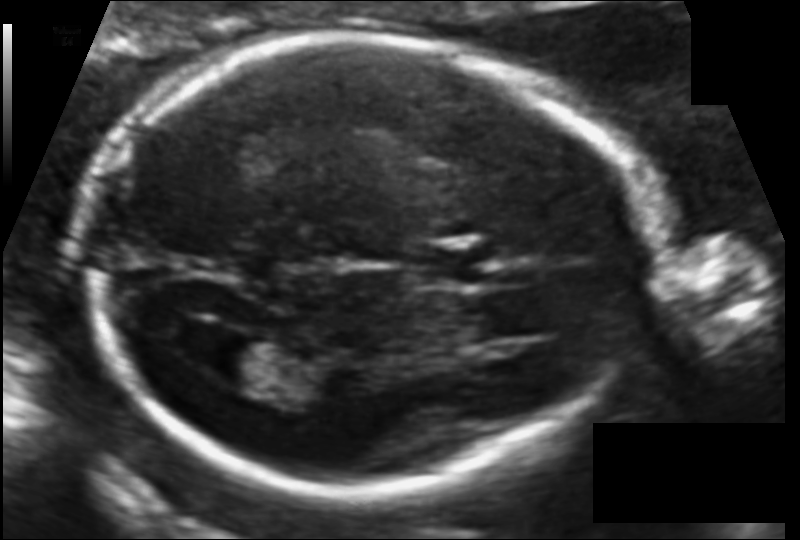
In this fetal head ultrasound, give the bounding box of the fetal head. Image width: 87.0 mm.

[87,37,643,493]